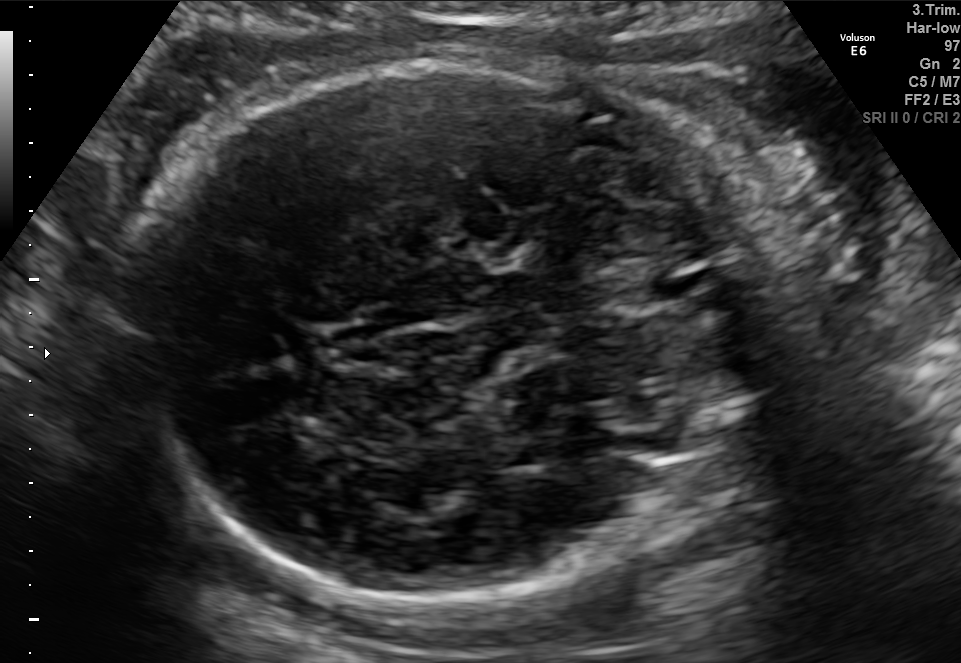
In this fetal brain, trans-cerebellum plane, give bounding boxes for the head outline, cavum septum pellucidum (CSP), and lateral ventricle (LV), where visible.

Head: [129,59,748,598]